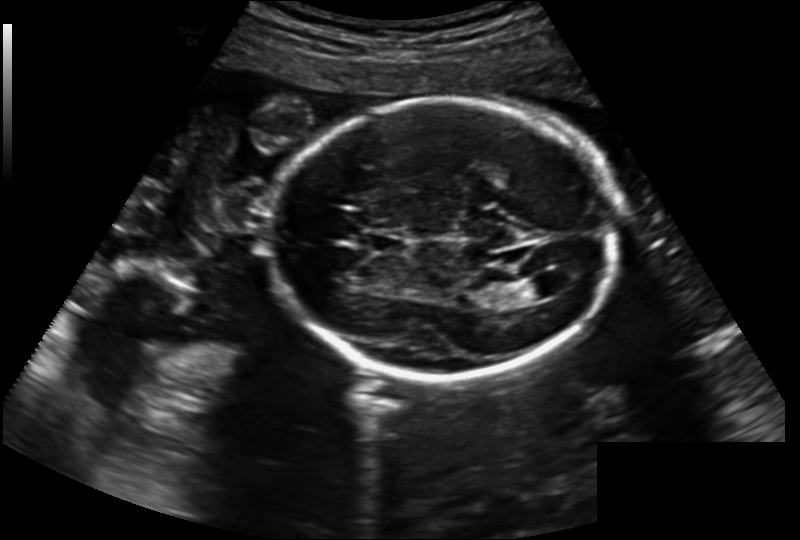
What is the fetal head circumference? Image width is 161.7 mm.

204.6 mm